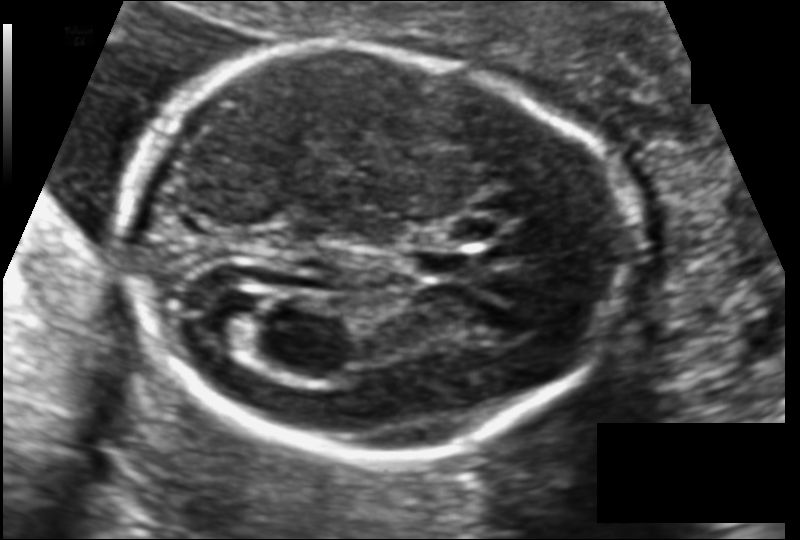
In this fetal head ultrasound, give the bounding box of the lateral ventricle. Image width: 93.1 mm.

[189,282,271,356]